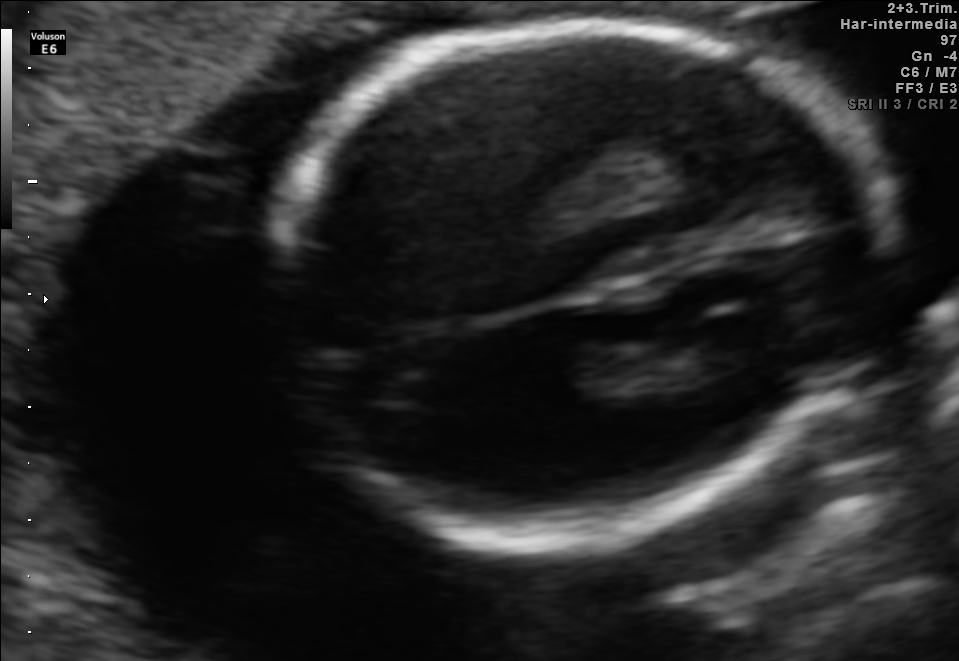
Fetal brain, trans-thalamic plane. Give [x1,y1,x2,y2] bounding boxes for each visible structure among: fetal head, CSP, LV.

Head: [263,20,874,541]